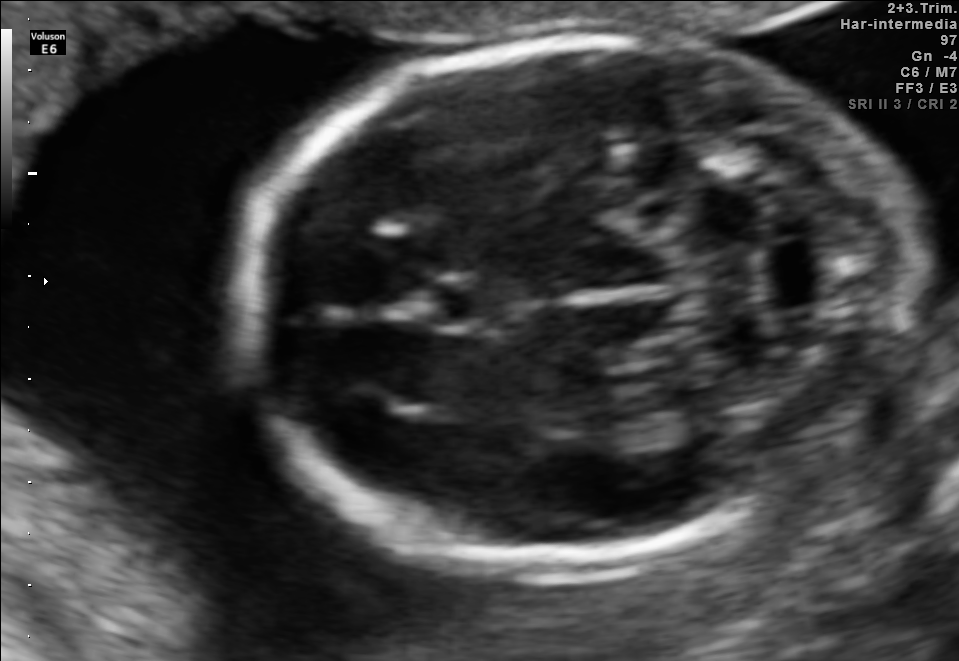
In this fetal brain, trans-cerebellum plane, give bounding boxes for the head outline, cavum septum pellucidum (CSP), and lateral ventricle (LV), where visible.

Head: [245,37,908,562]
CSP: [425,273,520,332]